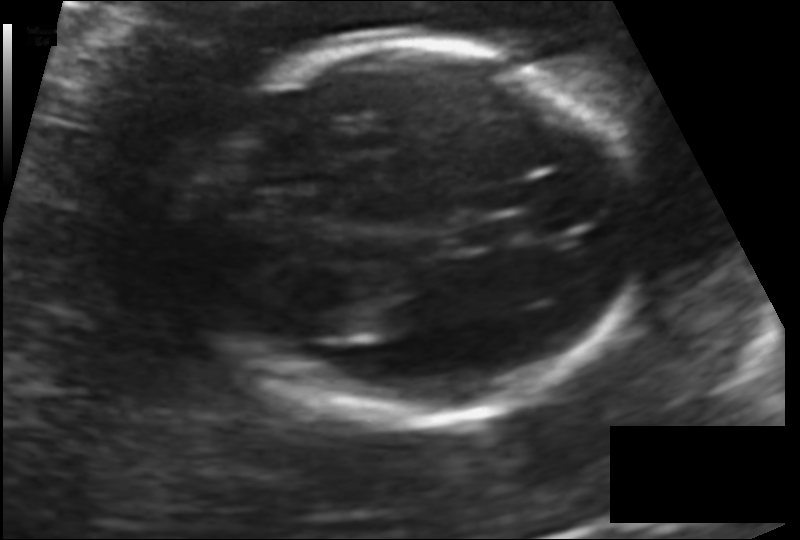
Fetal head ultrasound. Image width: 104.5 mm. Locate the fetal head and, if visible, the cavum septum pellucidum (CSP) and lateral ventricle (LV). Give bounding boxes as [x1,y1,x2,y2].

Head: [196,38,634,423]
CSP: [456,212,525,255]
Lateral ventricle: [306,306,360,342]